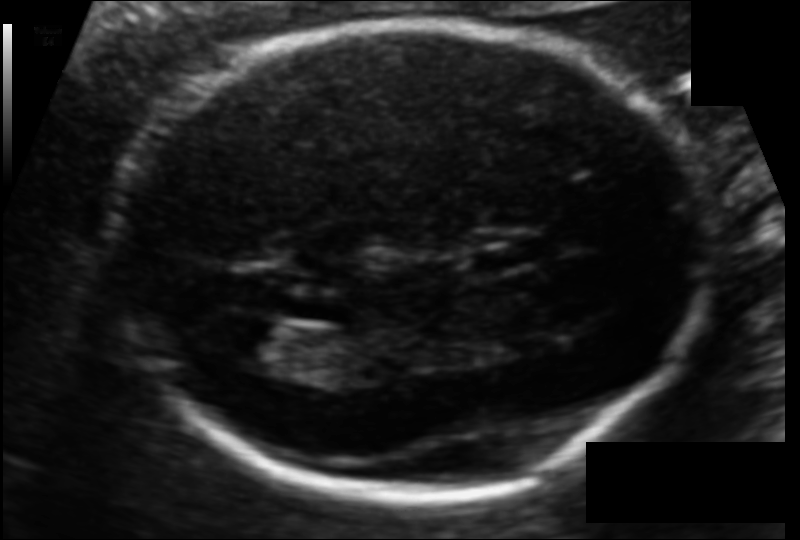
Estimate the fetal head circumference from this 2D ultrasound.

Head circumference: 182.9 mm (image width 85.1 mm).